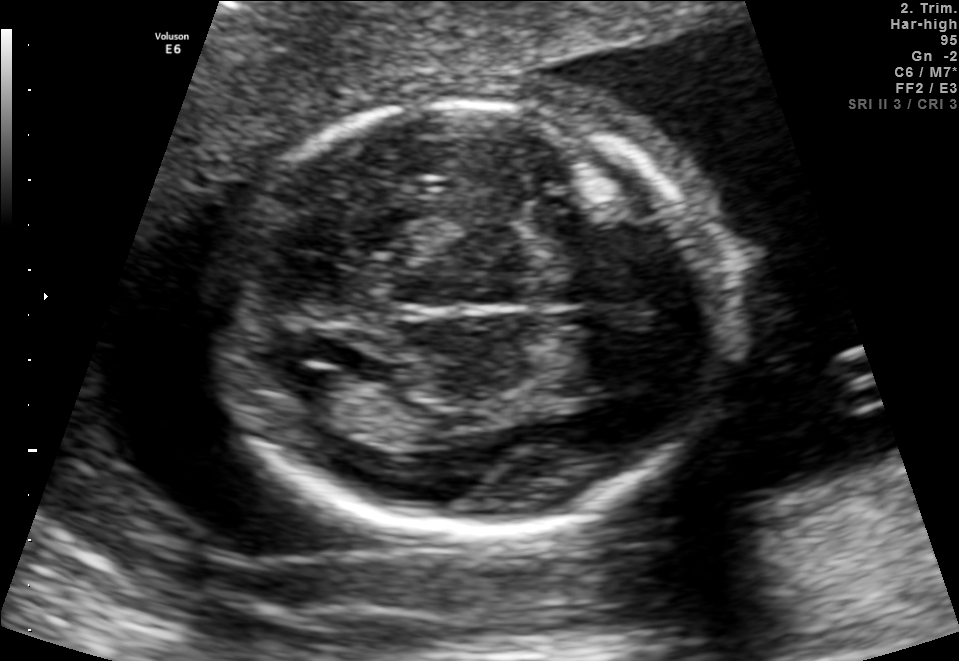
Fetal brain, trans-ventricular plane. Locate the fetal head.

Head: [203,92,726,543]